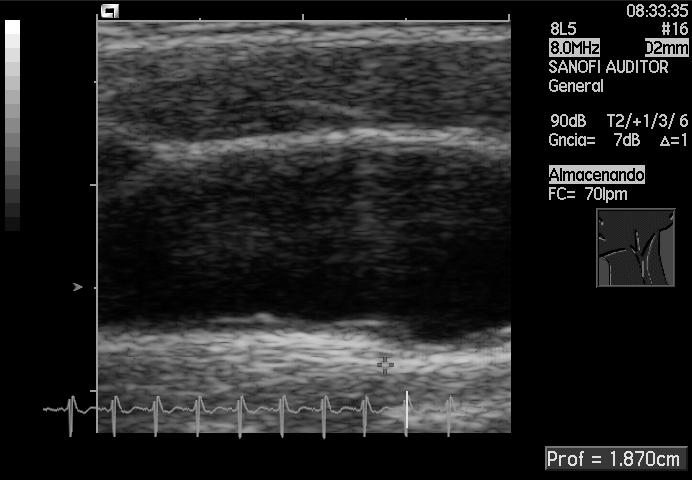
Classify this ultrasound image as one of these — fetal abdomen, fetal brain, fetal femur, fetal thorax, maternal cervix, or other. If it's fetal brain and one of the three standard brain planes (trans-thalamic, trans-cerebellum, trans-ventricular), name which.

Other